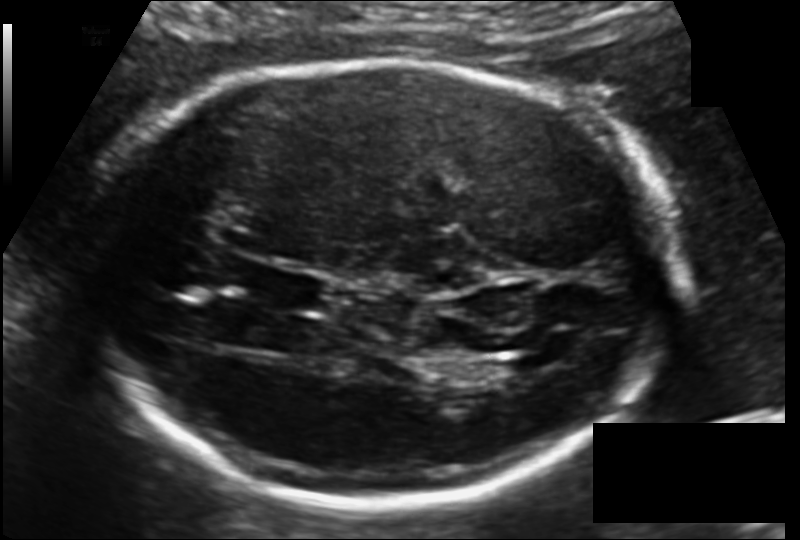
Fetal head ultrasound. Image width: 107.8 mm. Locate the lateral ventricle.

Lateral ventricle: [499,348,555,380]